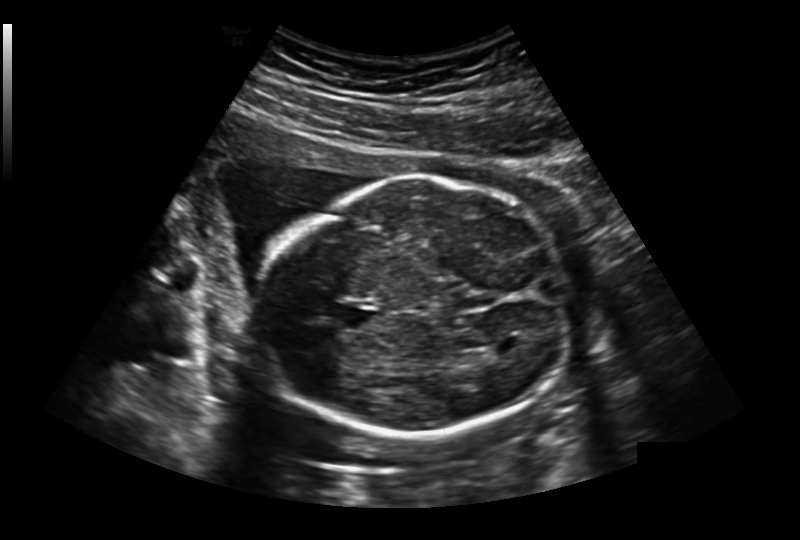
Fetal head ultrasound. Image width: 188.6 mm. Where is the cavum septum pellucidum?

CSP bounding box: [336,304,375,330]